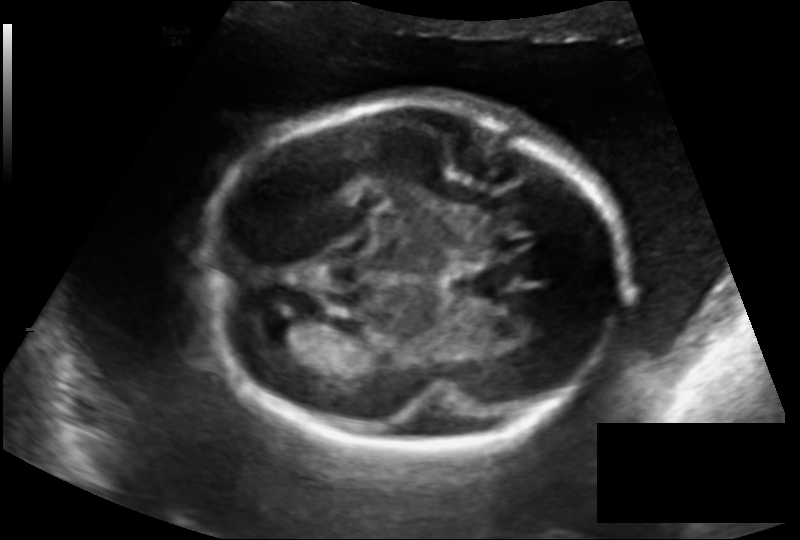
What is the fetal head circumference? Image width is 129.7 mm.

199.5 mm